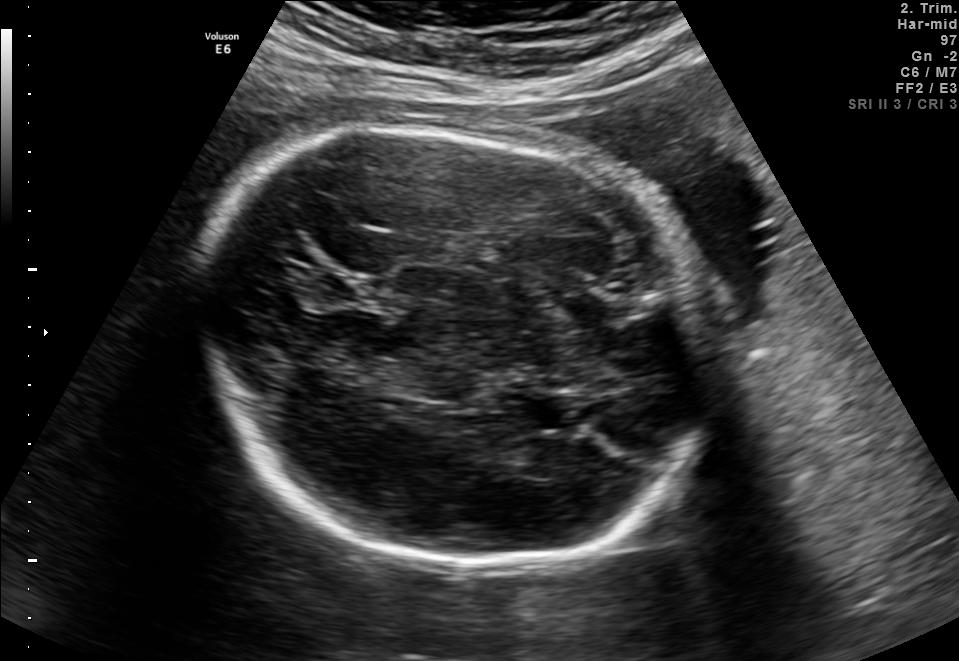
Fetal brain, trans-thalamic plane. Where is the fetal head?

Head bounding box: [201,121,704,570]